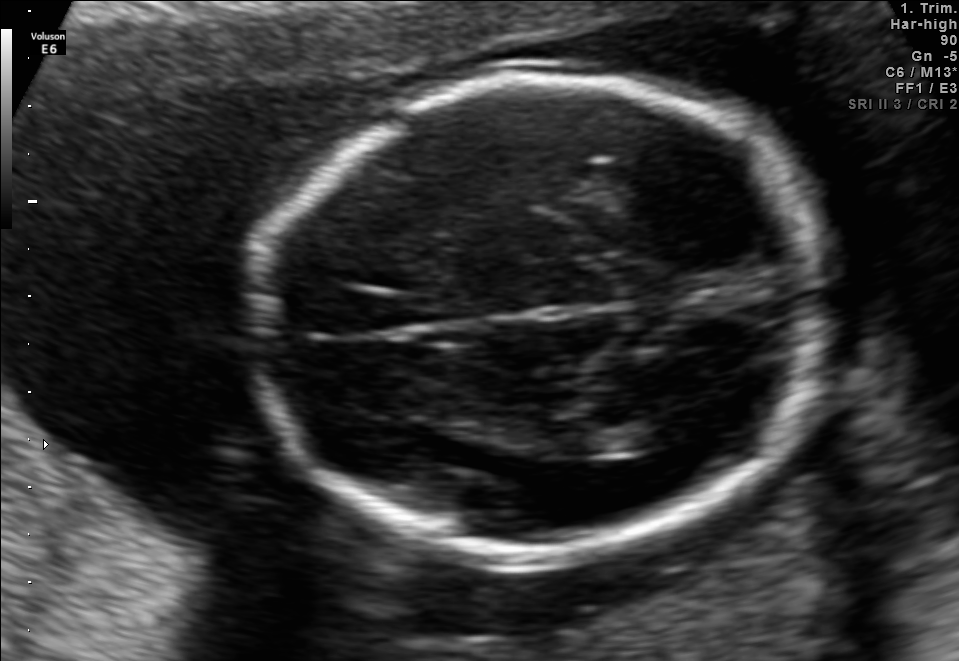
In this fetal brain, trans-thalamic plane, give the bounding box of the fetal head.

[258,80,825,561]